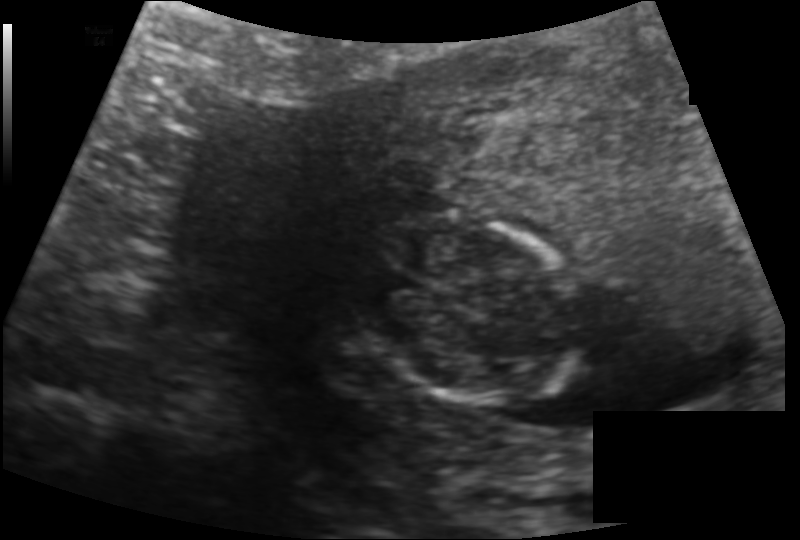
In this fetal head ultrasound, give bounding boxes for the head outline, cavum septum pellucidum (CSP), and lateral ventricle (LV), where visible. Image width: 102.6 mm.

Head: [360,215,581,404]